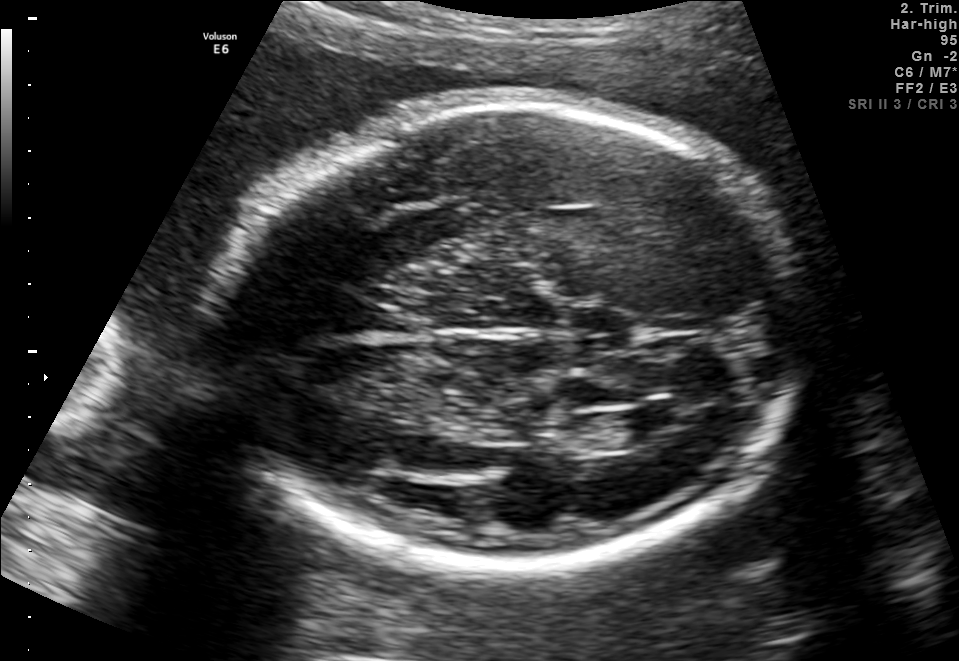
Identify the standard plane in this ultrasound image: fetal abdomen, fetal brain, fetal femur, fetal thorax, maternal cervix, or other. If it's fetal brain and one of the three standard brain planes (trans-thalamic, trans-cerebellum, trans-ventricular), name which.

Fetal brain (trans-ventricular plane)